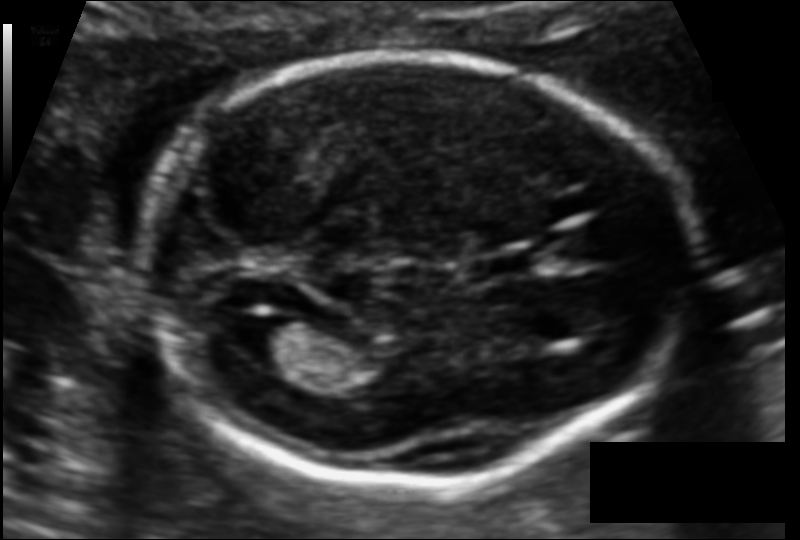
Fetal head ultrasound. Image width: 85.1 mm. Locate the cavum septum pellucidum.

CSP: [477,246,538,285]